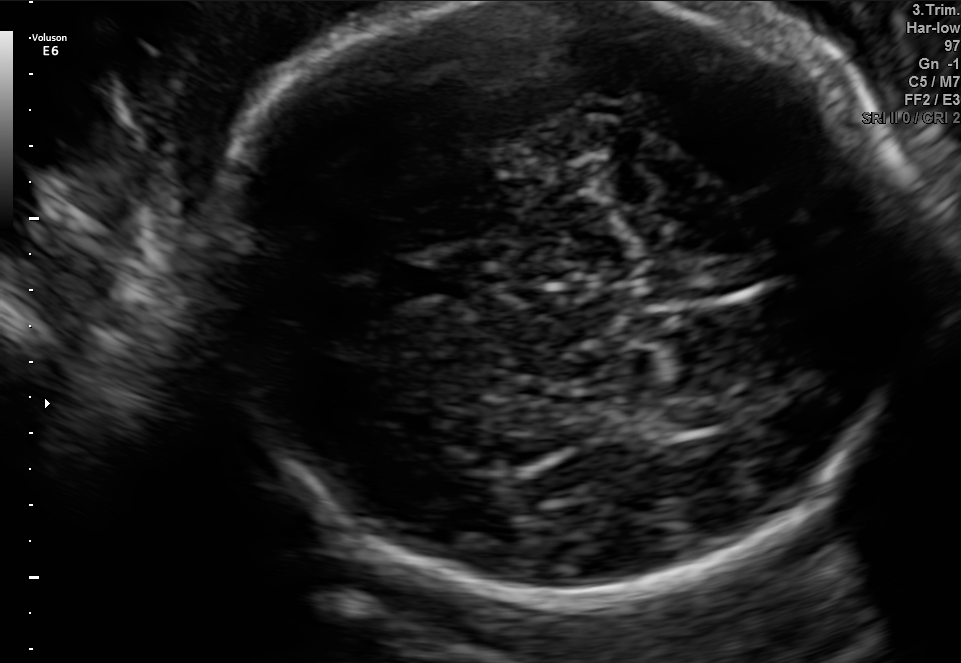
In this fetal brain, trans-thalamic plane, give the bounding box of the lateral ventricle.

[654,393,727,439]